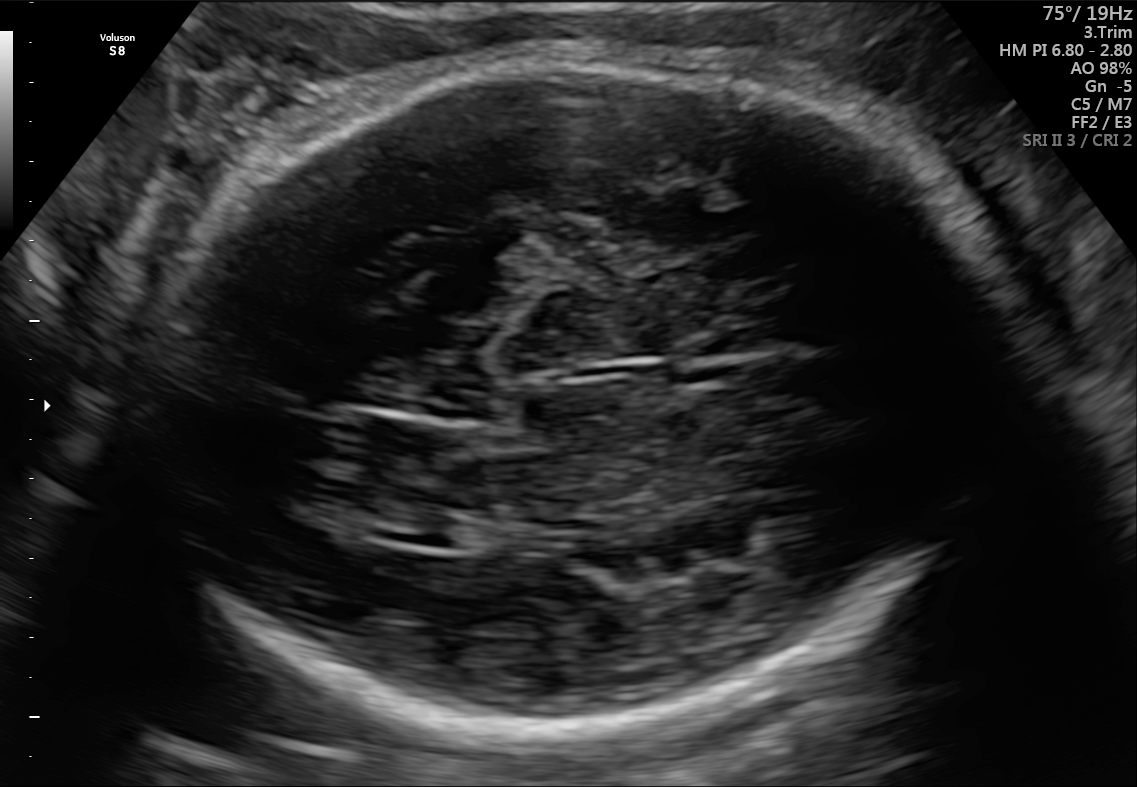
In this fetal brain, trans-thalamic plane, give the bounding box of the lateral ventricle.

[379,513,458,553]